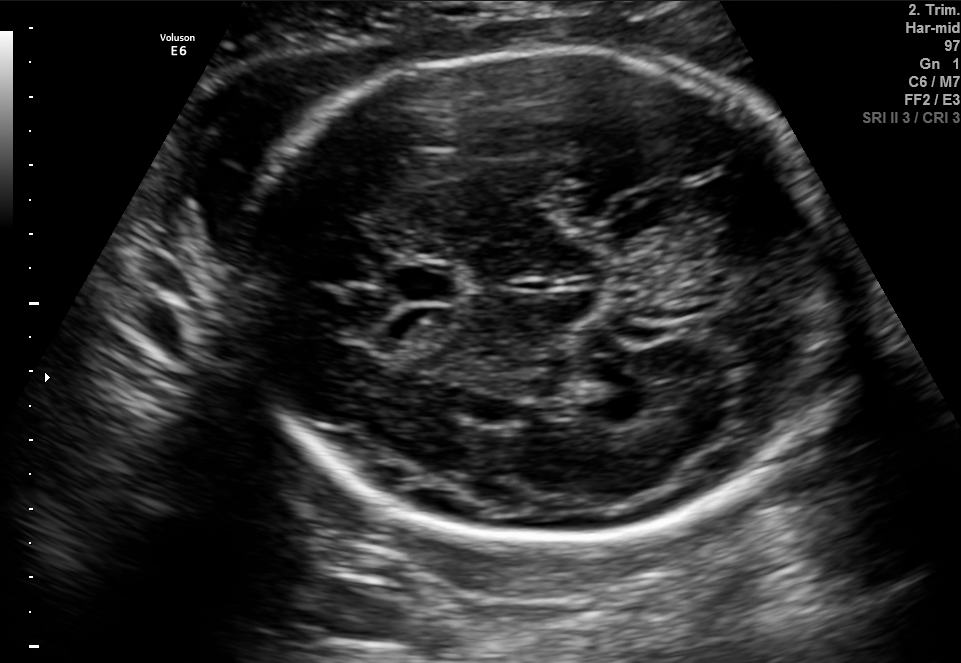
Fetal brain, trans-thalamic plane. Locate the fetal head and, if visible, the cavum septum pellucidum (CSP) and lateral ventricle (LV). Give bounding boxes as [x1,y1,x2,y2].

Head: [233,47,842,550]
CSP: [395,266,458,300]